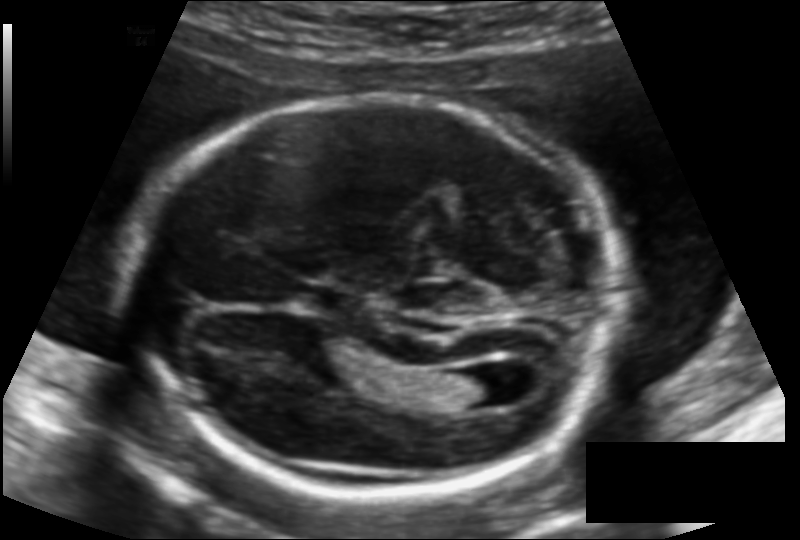
From this fetal ultrasound, estimate the head circumference (image width 99.7 mm).

Head circumference: 184.3 mm.